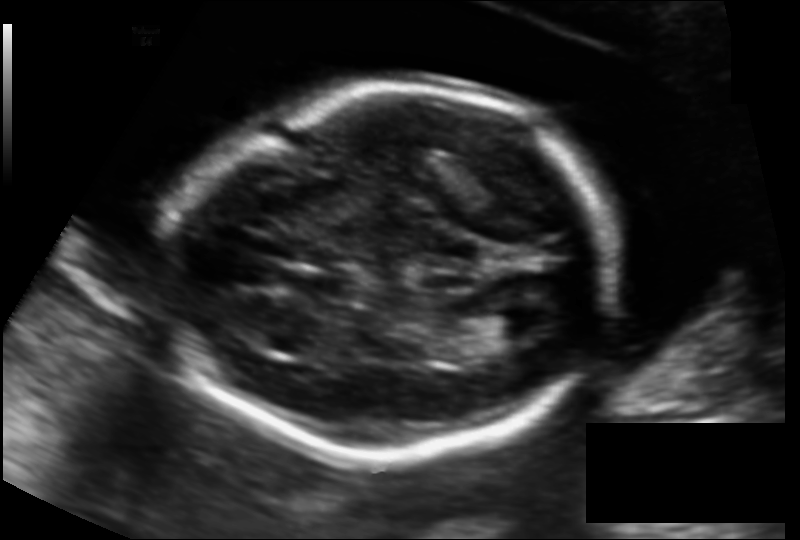
In this fetal head ultrasound, give the bounding box of the lateral ventricle. Image width: 105.0 mm.

[484,308,539,343]